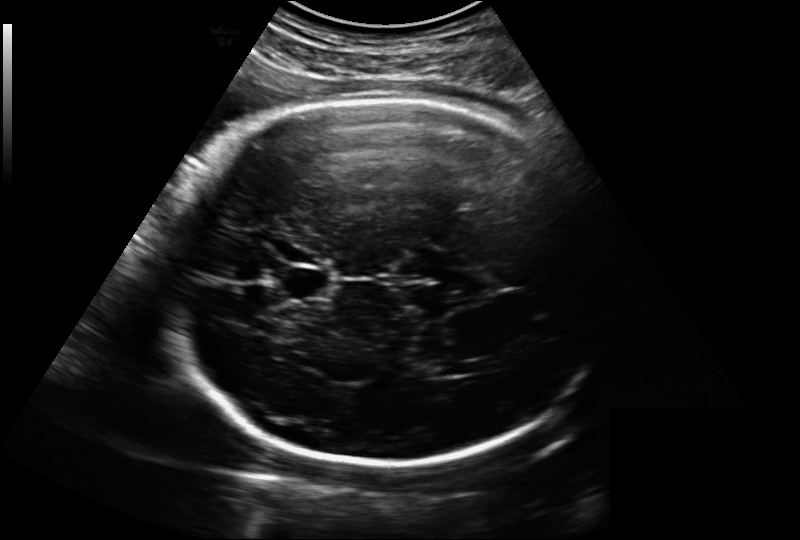
Fetal head ultrasound. Image width: 176.5 mm. Give [x1,y1,x2,y2] bounding boxes for each visible structure among: fetal head, CSP, LV.

Head: [156,97,614,464]
CSP: [277,263,335,303]
Lateral ventricle: [433,360,464,377]